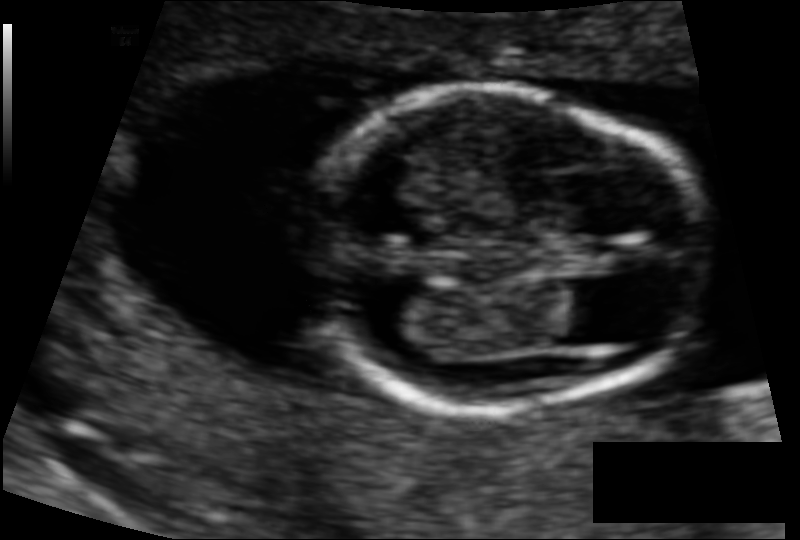
Fetal head ultrasound. Image width: 67.4 mm. Locate the fetal head and, if visible, the cavum septum pellucidum (CSP) and lateral ventricle (LV). Give bounding boxes as [x1,y1,x2,y2].

Head: [302,88,707,409]